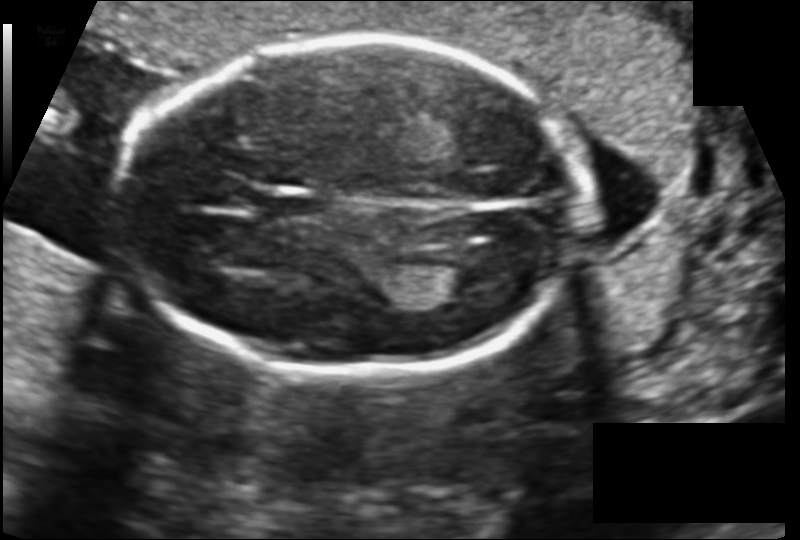
From this fetal ultrasound, estimate the head circumference (image width 102.7 mm).

Head circumference: 166.6 mm.